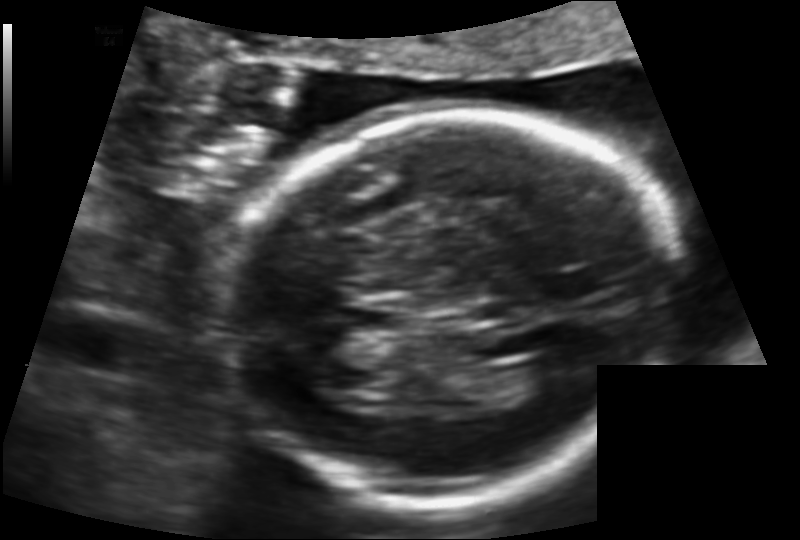
Estimate the fetal head circumference from this 2D ultrasound. Image width: 97.9 mm.

Head circumference: 169.4 mm.